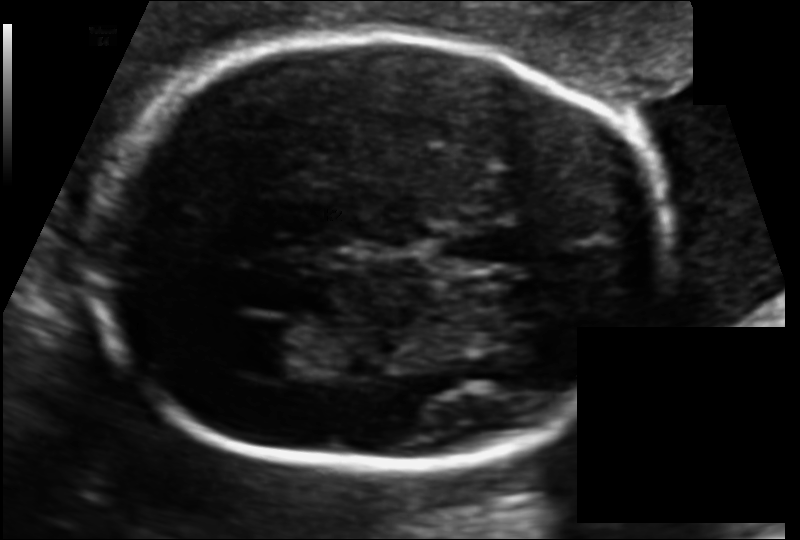
From this fetal ultrasound, estimate the head circumference (image width 89.0 mm).

Head circumference: 182.6 mm.